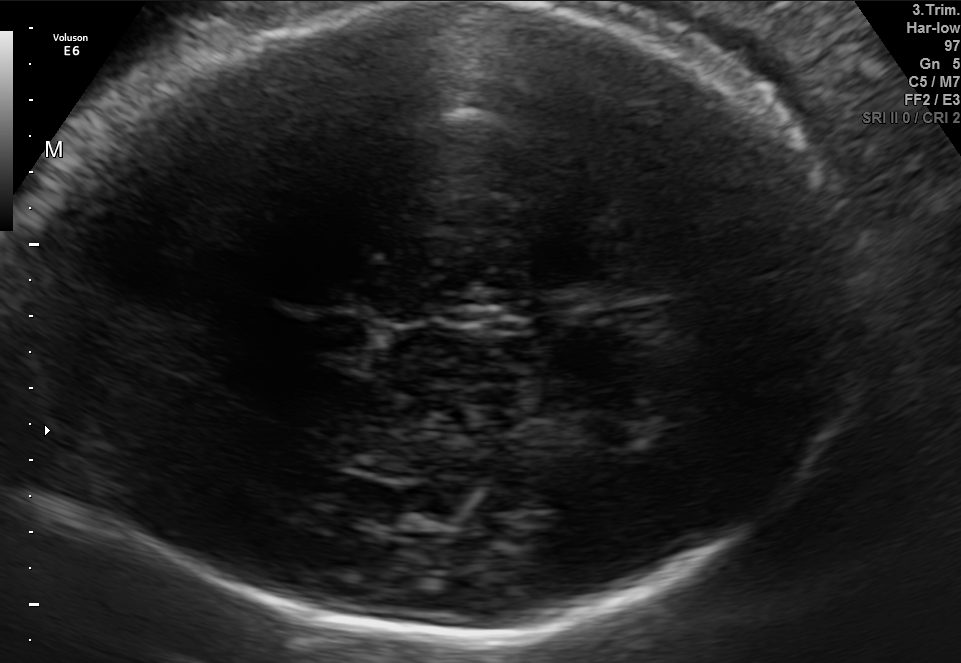
Fetal brain, trans-thalamic plane. Give [x1,y1,x2,y2] bounding boxes for each visible structure among: fetal head, CSP, LV.

Head: [5,3,854,636]
CSP: [300,312,370,352]